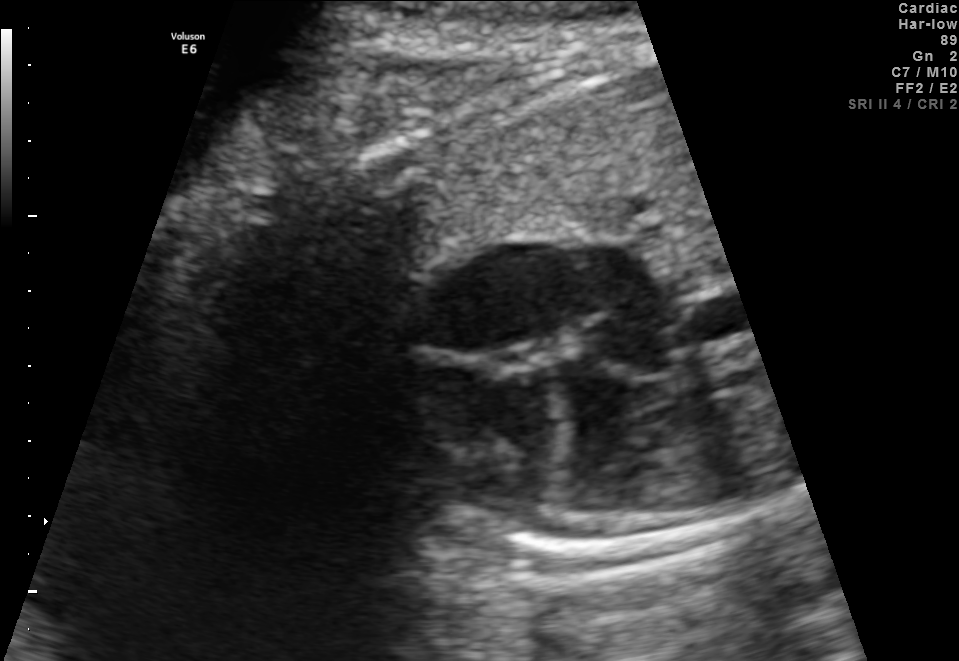
Which standard ultrasound plane is shown: fetal abdomen, fetal brain, fetal femur, fetal thorax, maternal cervix, or other? If it's fetal brain and one of the three standard brain planes (trans-thalamic, trans-cerebellum, trans-ventricular), name which.

Fetal thorax